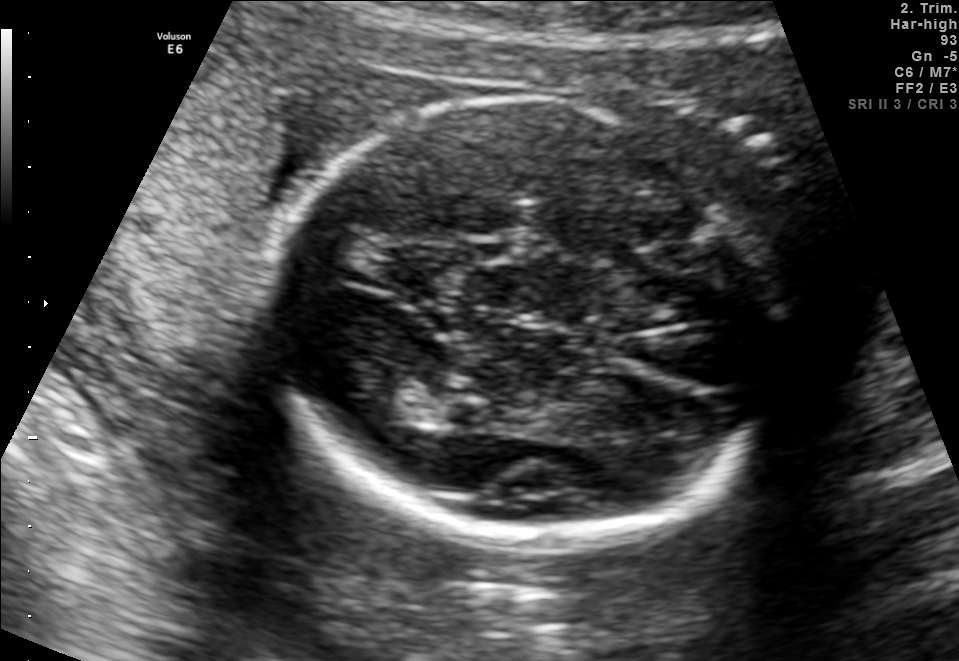
Fetal brain, trans-thalamic plane. Where is the lateral ventricle?

Lateral ventricle bounding box: [357,376,452,431]